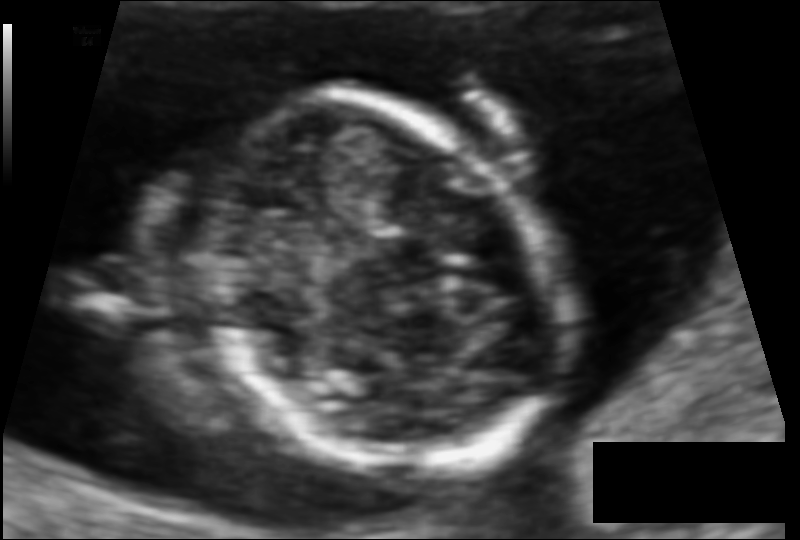
Estimate the fetal head circumference from this 2D ultrasound. Image width: 68.0 mm.

Head circumference: 98.9 mm.